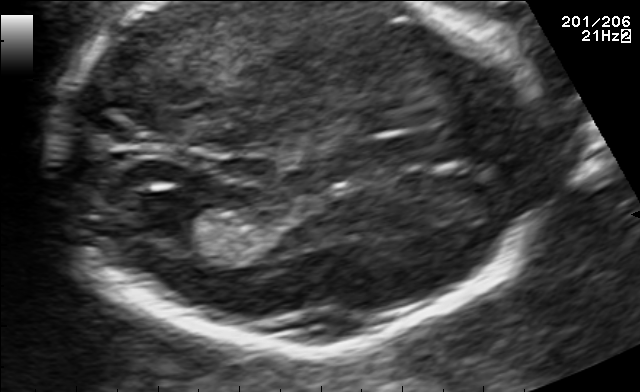
Fetal brain, trans-thalamic plane. Locate the lateral ventricle.

Lateral ventricle: [135,197,219,247]